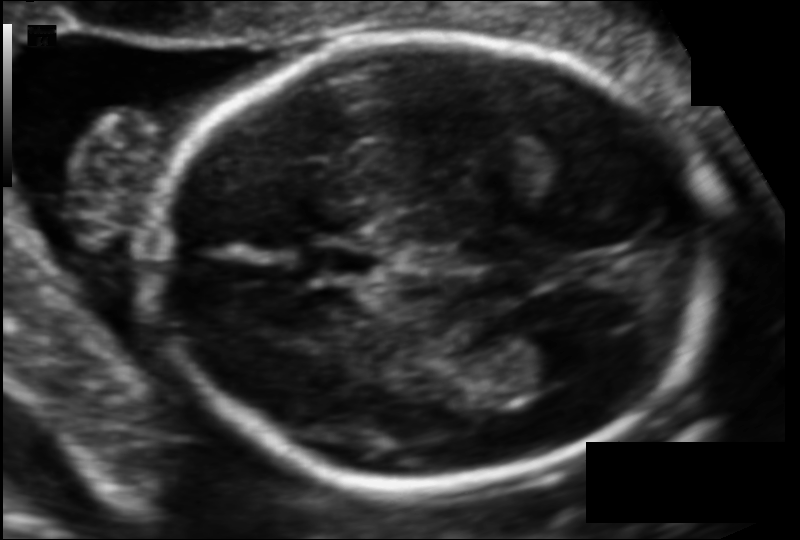
Fetal head ultrasound. Image width: 81.4 mm. Locate the fetal head.

Head: [153,34,714,488]